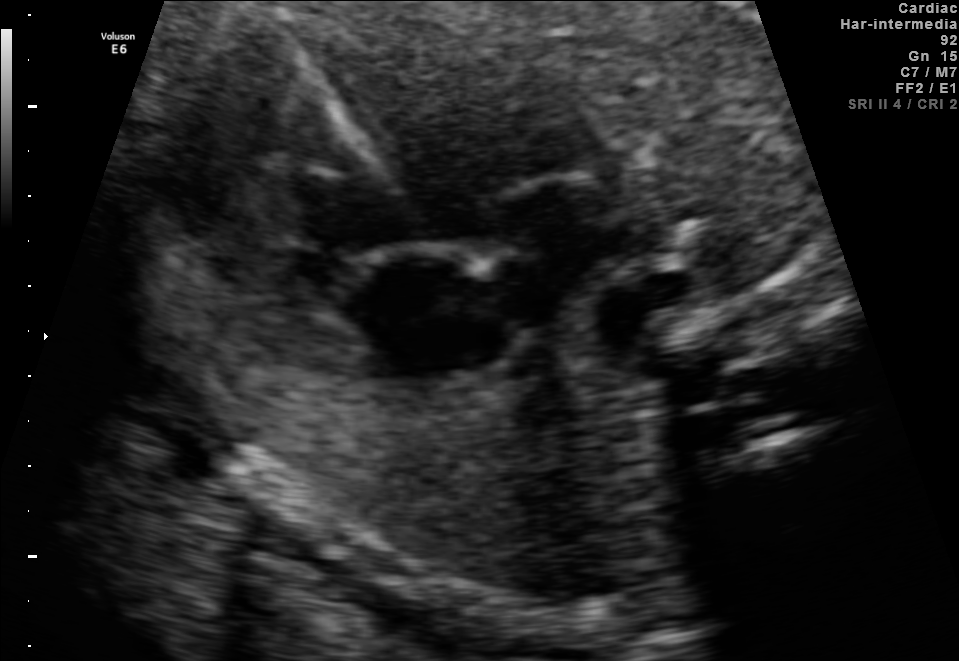
Identify the standard plane in this ultrasound image: fetal abdomen, fetal brain, fetal femur, fetal thorax, maternal cervix, or other. If it's fetal brain and one of the three standard brain planes (trans-thalamic, trans-cerebellum, trans-ventricular), name which.

Fetal thorax